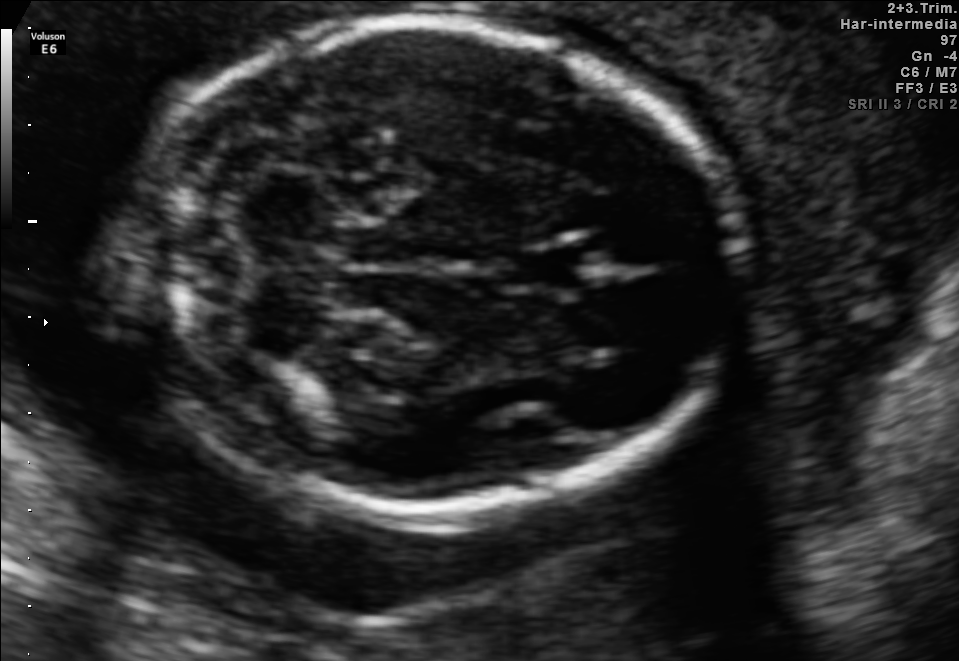
Fetal brain, trans-cerebellum plane. Locate the fetal head.

Head: [130,23,739,518]